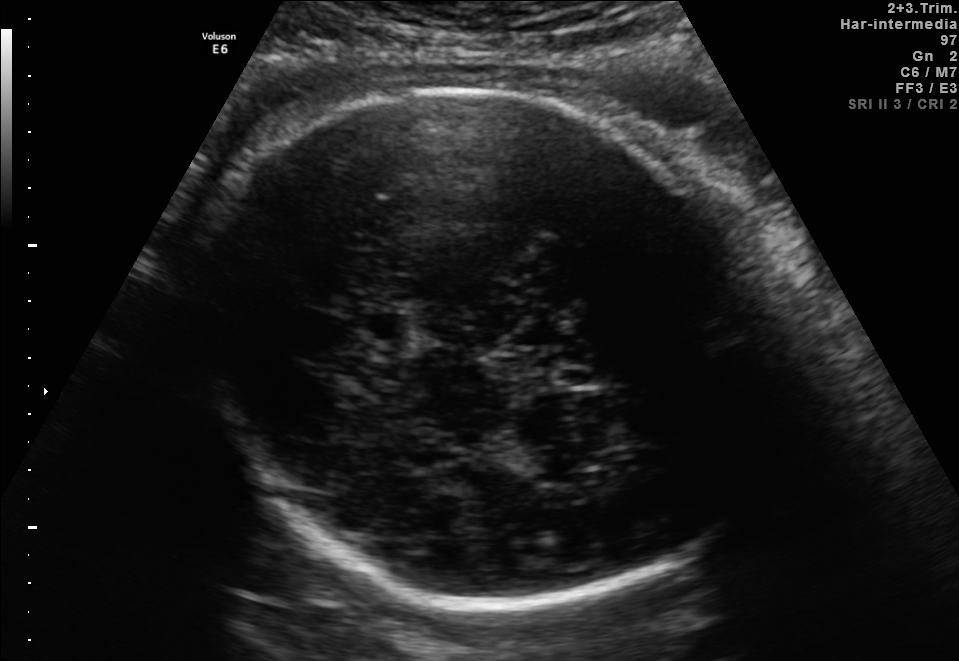
In this fetal brain, trans-thalamic plane, give bounding boxes for the head outline, cavum septum pellucidum (CSP), and lateral ventricle (LV), where visible.

Head: [195,91,766,608]
CSP: [349,303,411,348]